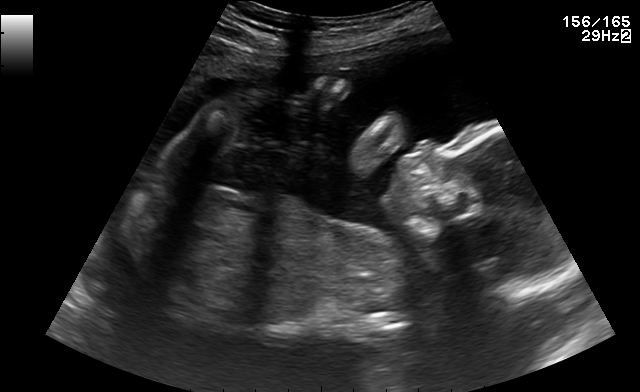
This is a 2D ultrasound frame. Does it show fetal abdomen, fetal brain, fetal femur, fetal thorax, maternal cervix, or other? If it's fetal brain and one of the three standard brain planes (trans-thalamic, trans-cerebellum, trans-ventricular), name which.

Other